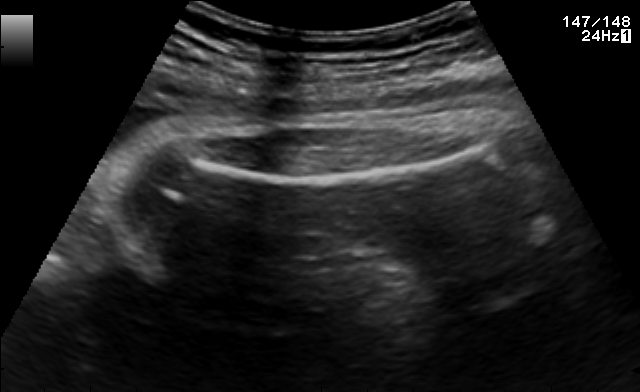
Identify the standard plane in this ultrasound image: fetal abdomen, fetal brain, fetal femur, fetal thorax, maternal cervix, or other. If it's fetal brain and one of the three standard brain planes (trans-thalamic, trans-cerebellum, trans-ventricular), name which.

Fetal femur